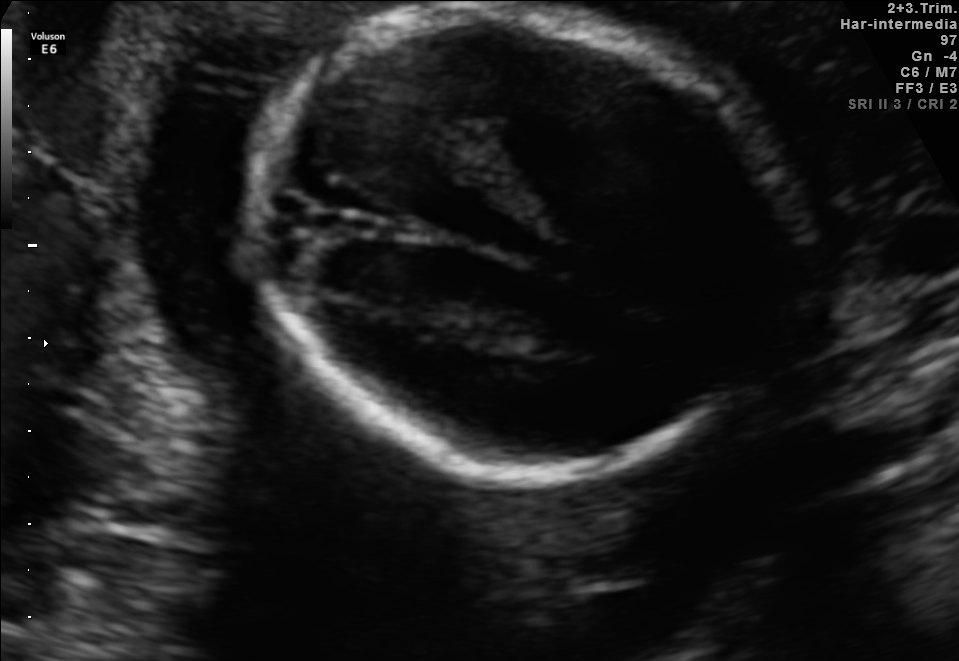
Fetal brain, trans-thalamic plane. Locate the fetal head and, if visible, the cavum septum pellucidum (CSP) and lateral ventricle (LV). Give bounding boxes as [x1,y1,x2,y2].

Head: [253,11,804,474]